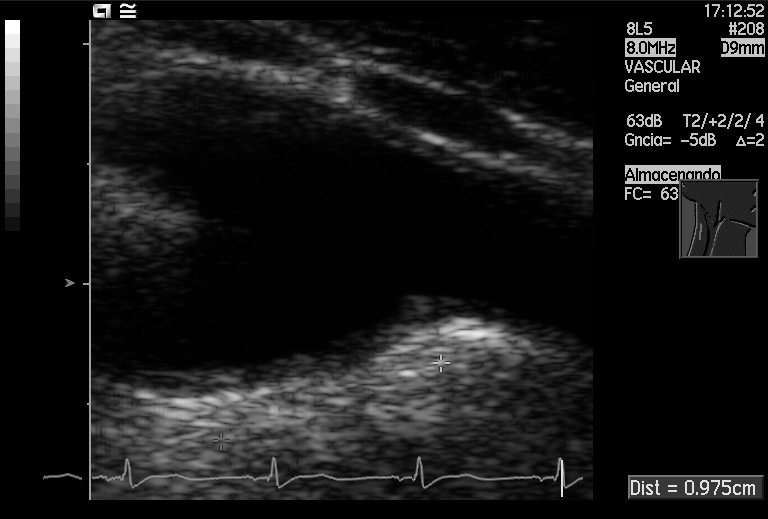
Which standard ultrasound plane is shown: fetal abdomen, fetal brain, fetal femur, fetal thorax, maternal cervix, or other? If it's fetal brain and one of the three standard brain planes (trans-thalamic, trans-cerebellum, trans-ventricular), name which.

Other